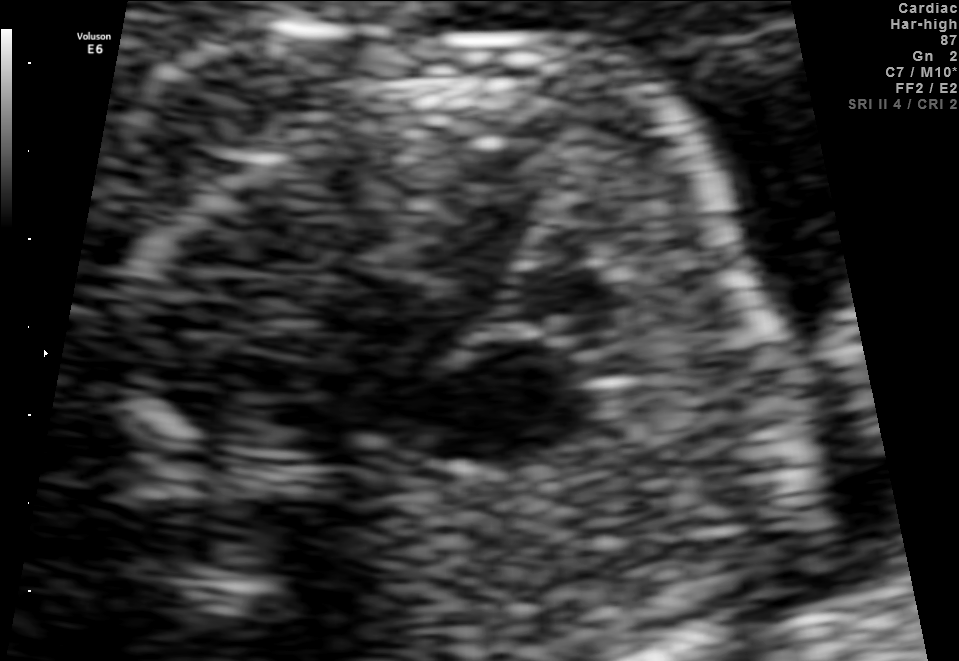
Classify this ultrasound image as one of these — fetal abdomen, fetal brain, fetal femur, fetal thorax, maternal cervix, or other. If it's fetal brain and one of the three standard brain planes (trans-thalamic, trans-cerebellum, trans-ventricular), name which.

Fetal thorax